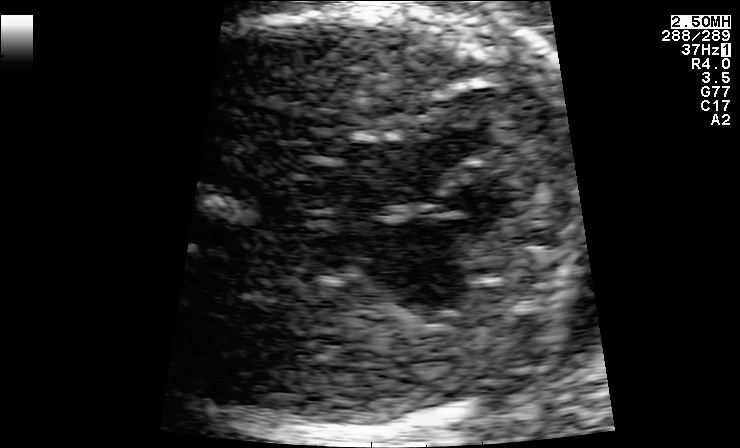
Which standard ultrasound plane is shown: fetal abdomen, fetal brain, fetal femur, fetal thorax, maternal cervix, or other? If it's fetal brain and one of the three standard brain planes (trans-thalamic, trans-cerebellum, trans-ventricular), name which.

Fetal thorax